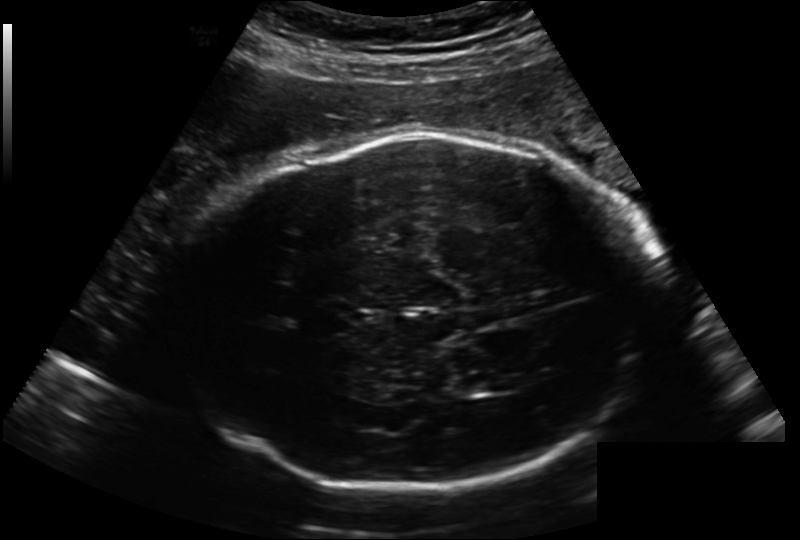
Fetal head ultrasound. Image width: 177.3 mm. Locate the fetal head and, if visible, the cavum septum pellucidum (CSP) and lateral ventricle (LV). Give bounding boxes as [x1,y1,x2,y2].

Head: [170,132,643,493]
Lateral ventricle: [453,371,499,396]